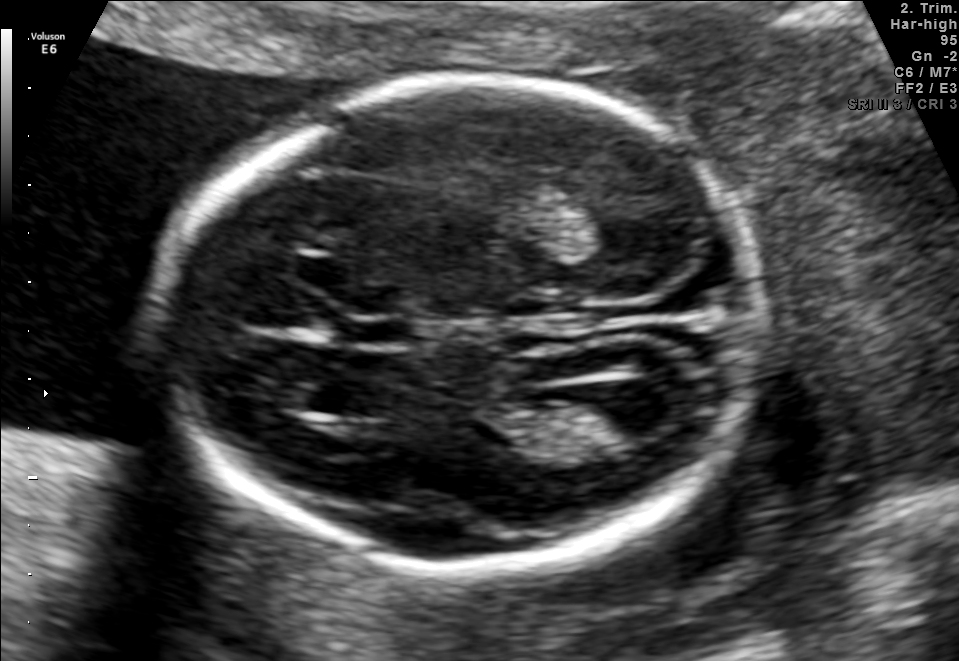
In this fetal brain, trans-ventricular plane, give the bounding box of the cavum septum pellucidum.

[334,314,423,347]